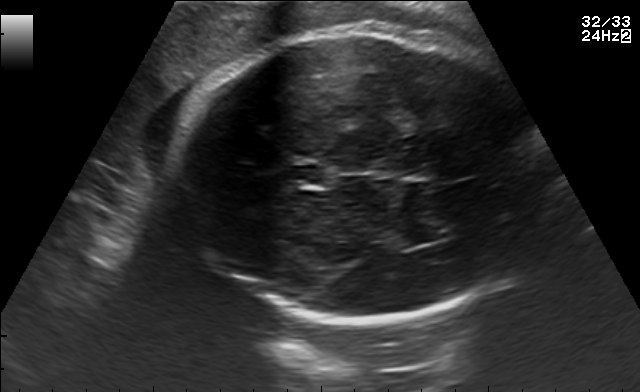
Fetal brain, trans-thalamic plane. Where is the cavum septum pellucidum?

CSP bounding box: [284,165,323,184]